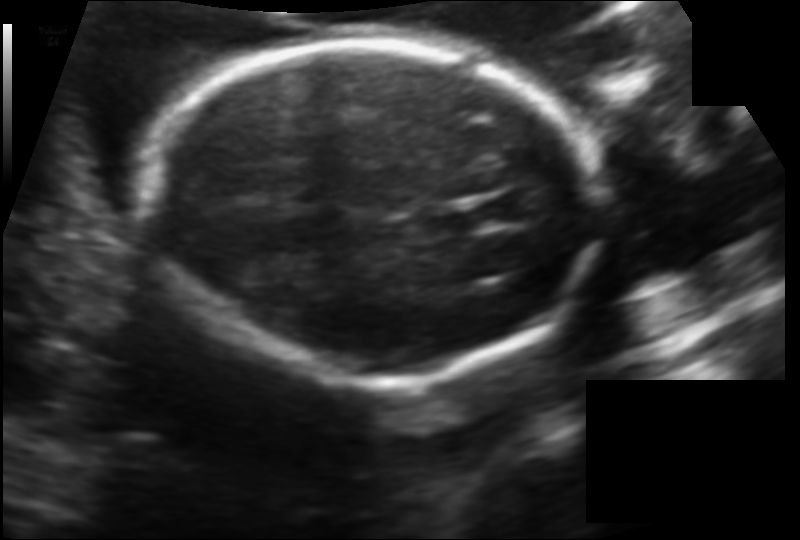
Estimate the fetal head circumference from this 2D ultrasound.

Head circumference: 176.6 mm (image width 108.5 mm).